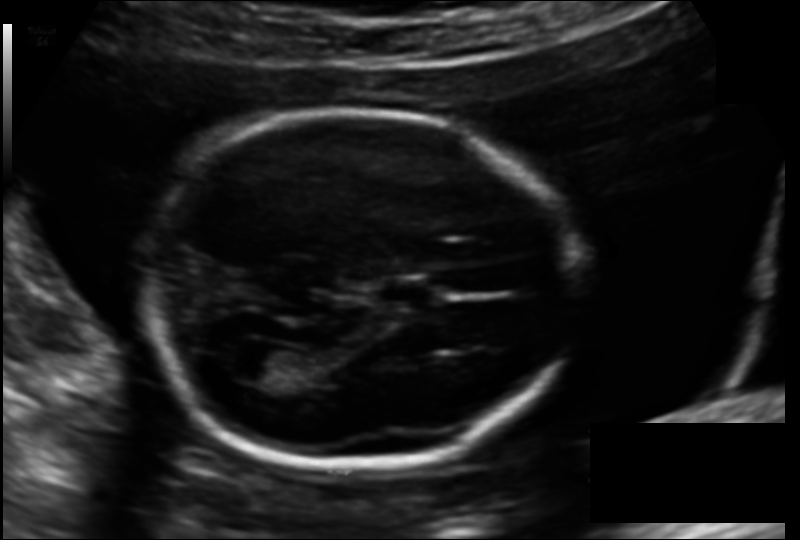
From this fetal ultrasound, estimate the head circumference (image width 109.9 mm).

Head circumference: 179.0 mm.